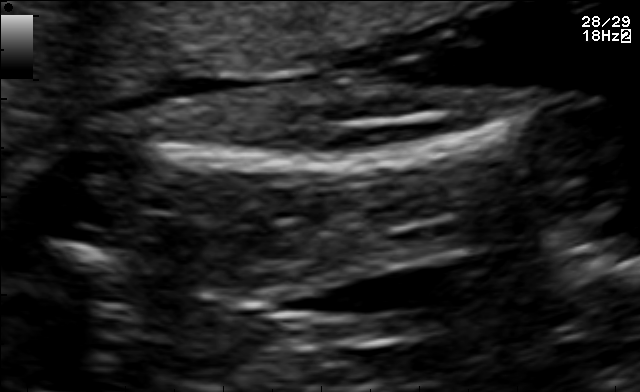
Which standard ultrasound plane is shown: fetal abdomen, fetal brain, fetal femur, fetal thorax, maternal cervix, or other? If it's fetal brain and one of the three standard brain planes (trans-thalamic, trans-cerebellum, trans-ventricular), name which.

Fetal femur